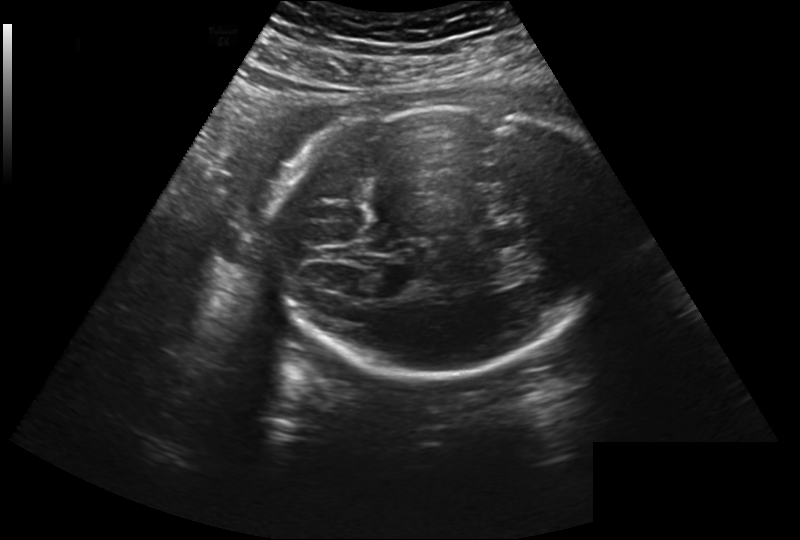
Fetal head ultrasound. Image width: 208.3 mm. Where is the cavum septum pellucidum?

CSP bounding box: [477,223,522,251]